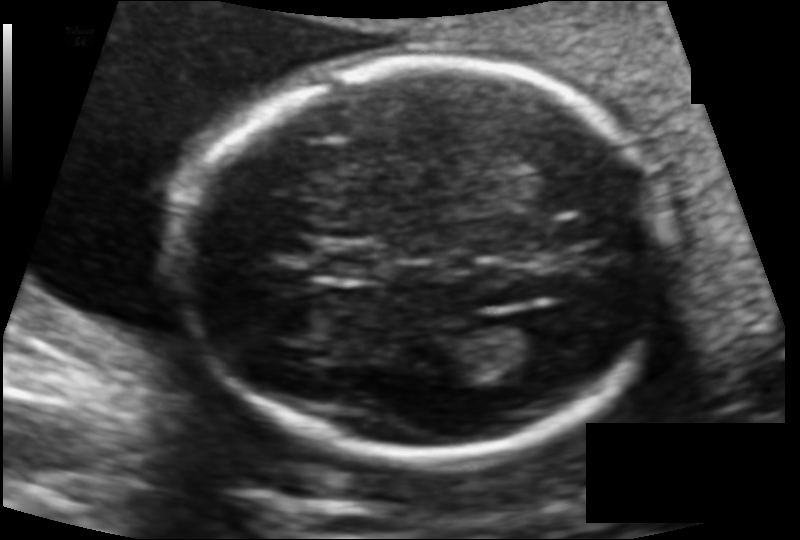
In this fetal head ultrasound, give the bounding box of the fetal head. Image width: 91.4 mm.

[184,60,671,461]